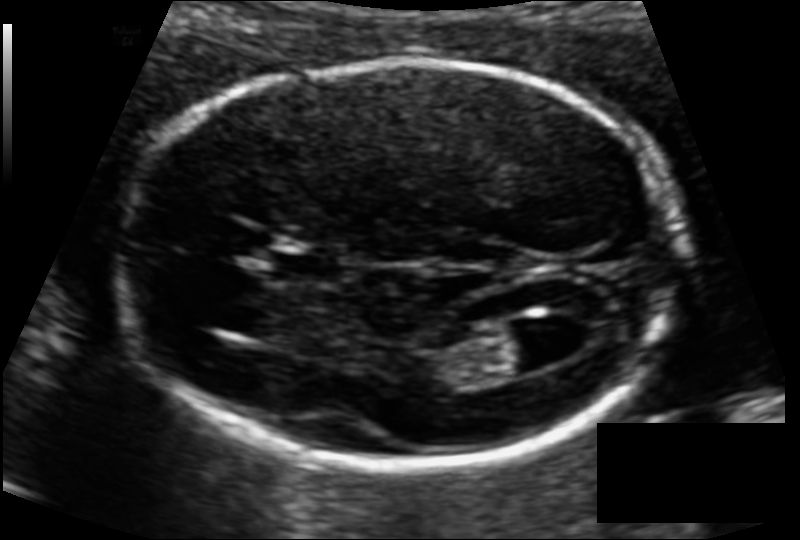
In this fetal head ultrasound, give bounding boxes for the head outline, cavum septum pellucidum (CSP), and lateral ventricle (LV), where visible. Image width: 83.4 mm.

Head: [121,60,686,462]
CSP: [272,253,342,281]
Lateral ventricle: [485,314,574,380]